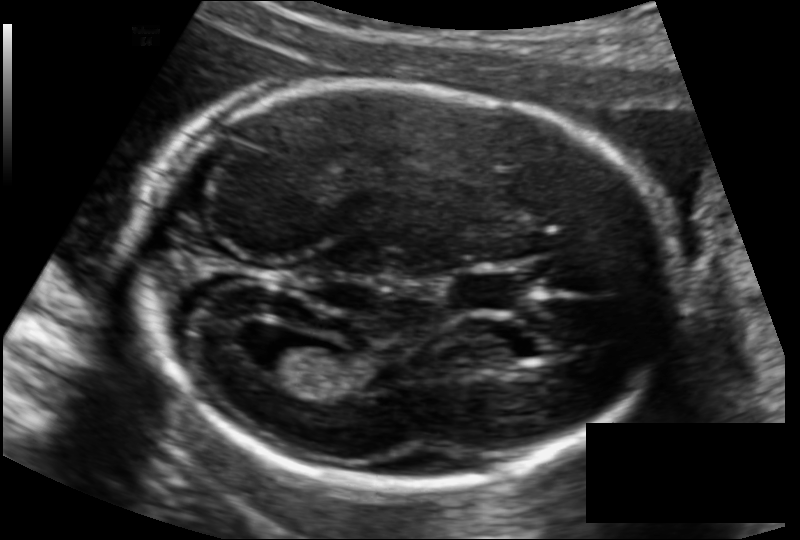
Fetal head ultrasound. Image width: 97.7 mm. Locate the lateral ventricle.

Lateral ventricle: [249,325,329,388]